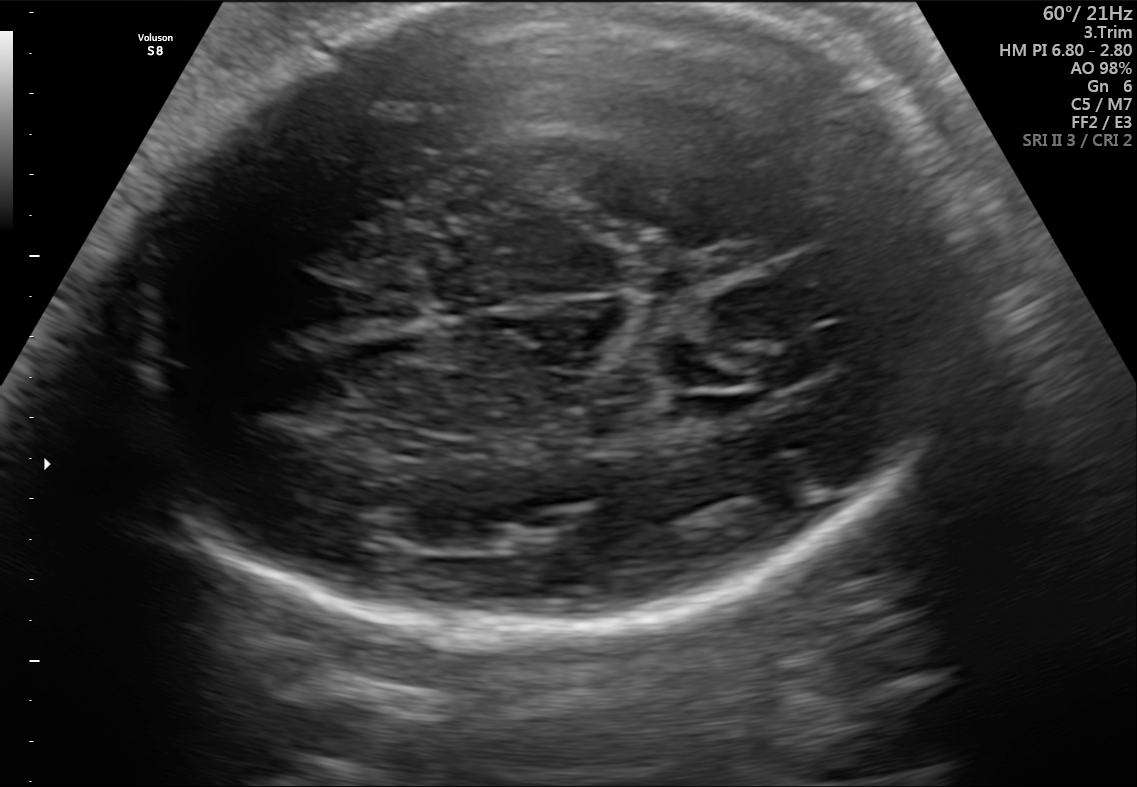
In this fetal brain, trans-ventricular plane, give bounding boxes for the head outline, cavum septum pellucidum (CSP), and lateral ventricle (LV), where visible.

Head: [98,4,986,638]